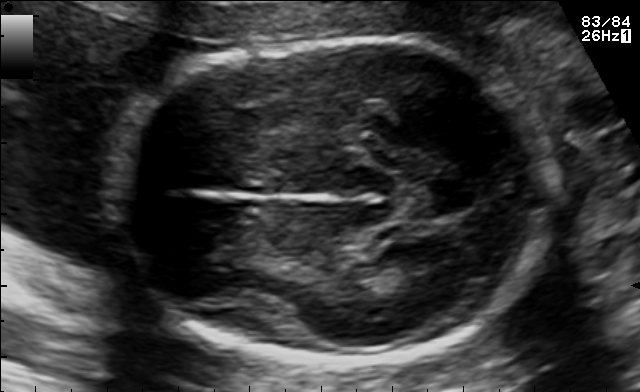
Fetal brain, trans-thalamic plane. Locate the fetal head and, if visible, the cavum septum pellucidum (CSP) and lateral ventricle (LV). Give bounding boxes as [x1,y1,x2,y2].

Head: [113,39,559,361]